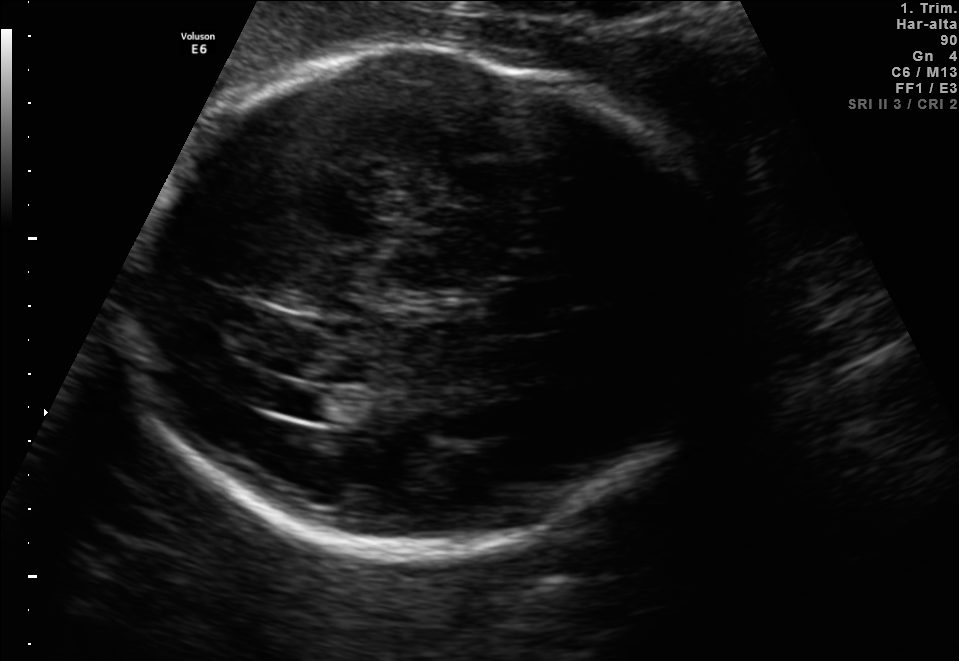
Fetal brain, trans-ventricular plane. Locate the lateral ventricle.

Lateral ventricle: [249,372,326,422]